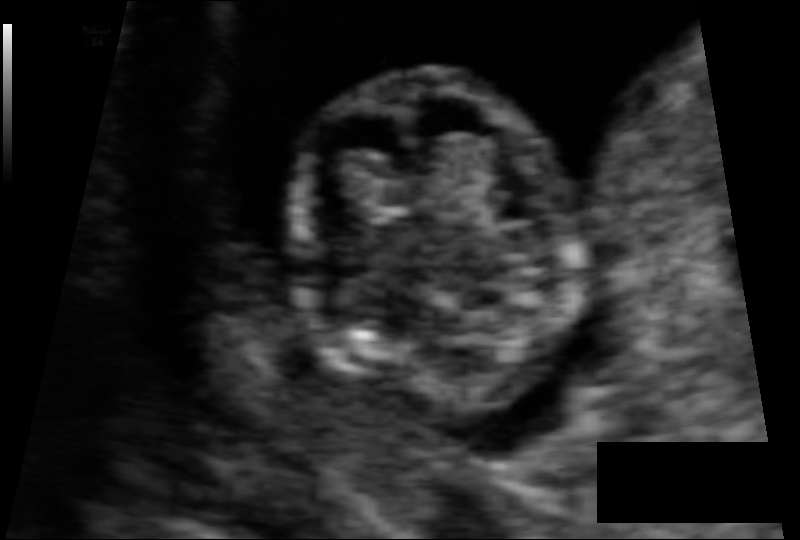
Fetal head ultrasound. Image width: 52.5 mm. Give [x1,y1,x2,y2] bounding boxes for each visible structure among: fetal head, CSP, LV.

Head: [289,70,585,427]